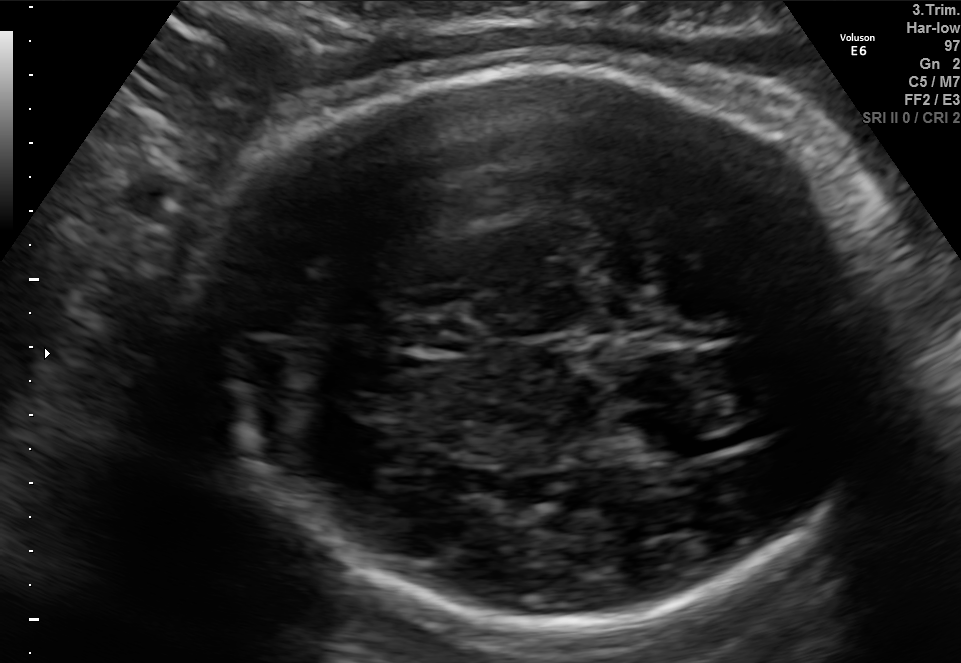
Fetal brain, trans-thalamic plane. Where is the lateral ventricle?

Lateral ventricle bounding box: [647,430,728,469]